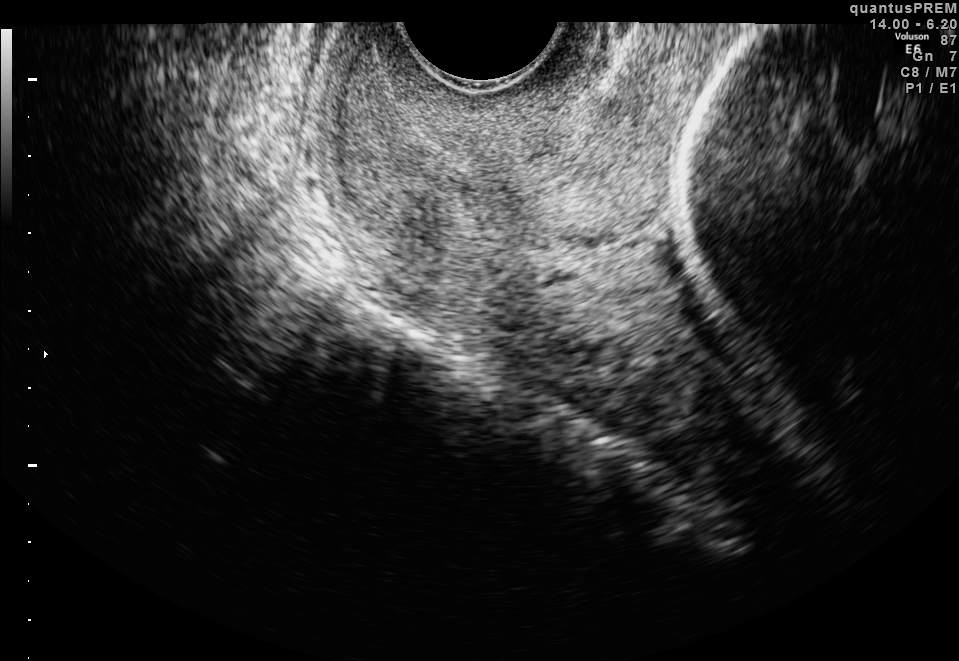
Which standard ultrasound plane is shown: fetal abdomen, fetal brain, fetal femur, fetal thorax, maternal cervix, or other? If it's fetal brain and one of the three standard brain planes (trans-thalamic, trans-cerebellum, trans-ventricular), name which.

Maternal cervix